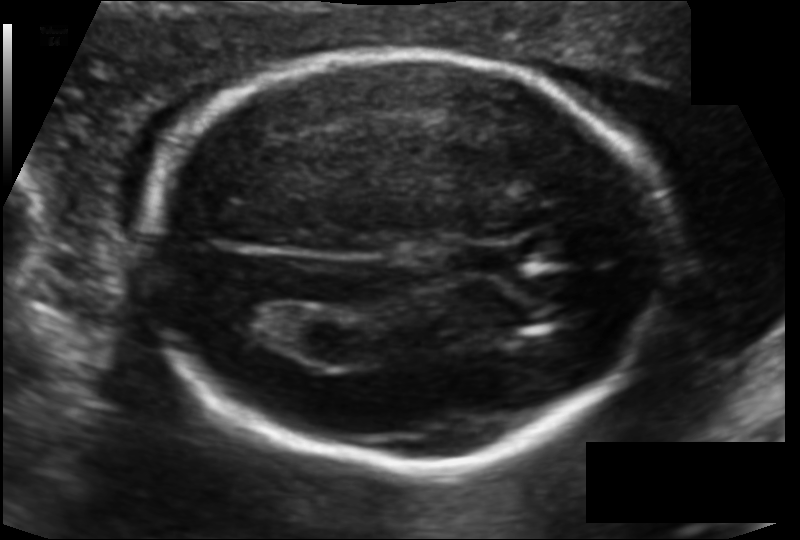
Fetal head ultrasound. Image width: 91.7 mm. Where is the cavum septum pellucidum?

CSP bounding box: [458,239,519,279]